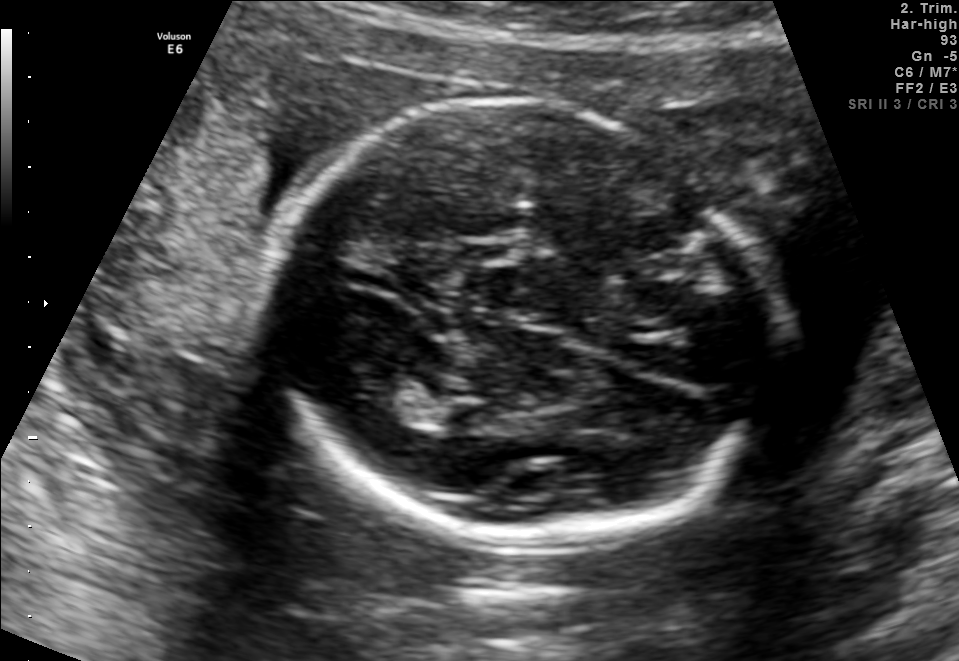
Fetal brain, trans-thalamic plane. Locate the lateral ventricle.

Lateral ventricle: [364,375,456,432]